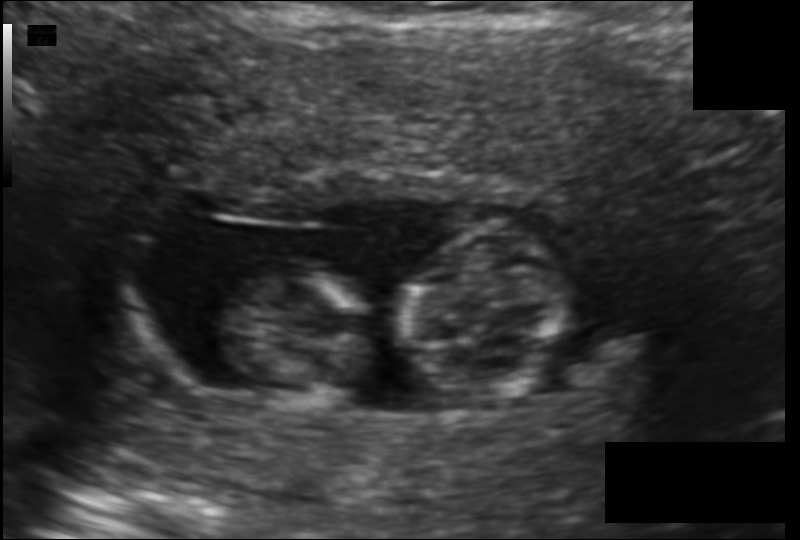
Fetal head ultrasound. Image width: 95.3 mm. Locate the fetal head and, if visible, the cavum septum pellucidum (CSP) and lateral ventricle (LV). Give bounding boxes as [x1,y1,x2,y2].

Head: [395,221,571,404]